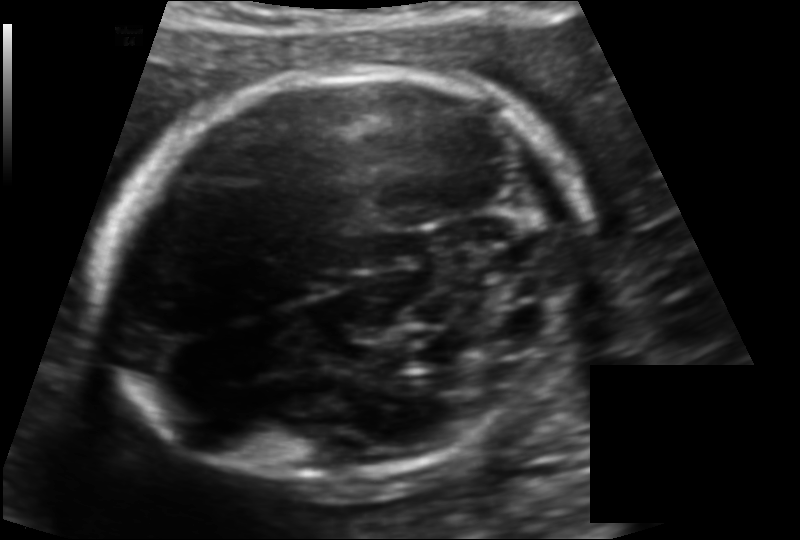
Measure the fetal head circumference shown in this ultrasound image. Image width: 100.1 mm.

Head circumference: 183.6 mm.